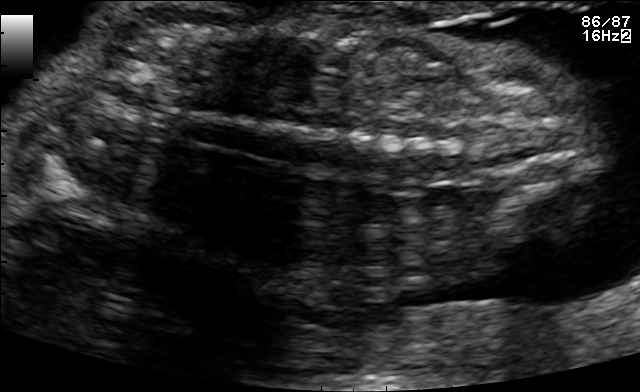
Identify the standard plane in this ultrasound image: fetal abdomen, fetal brain, fetal femur, fetal thorax, maternal cervix, or other. If it's fetal brain and one of the three standard brain planes (trans-thalamic, trans-cerebellum, trans-ventricular), name which.

Other